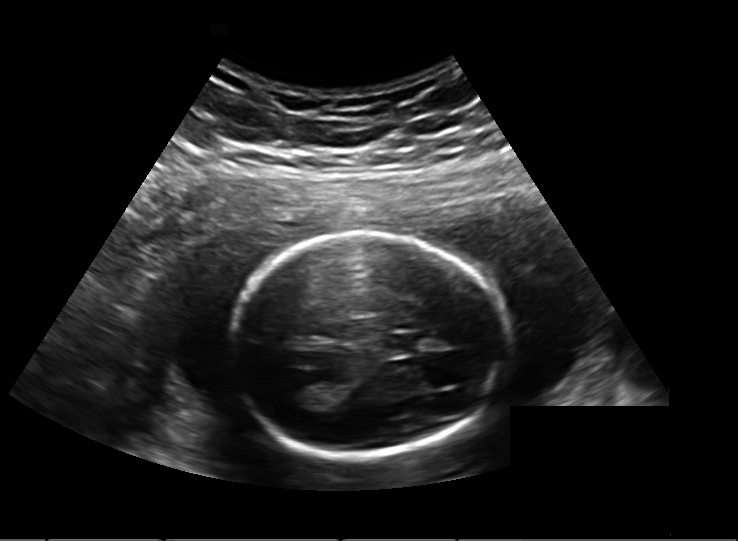
Fetal head ultrasound. Image width: 149.5 mm. Where is the lateral ventricle?

Lateral ventricle bounding box: [282,377,319,409]